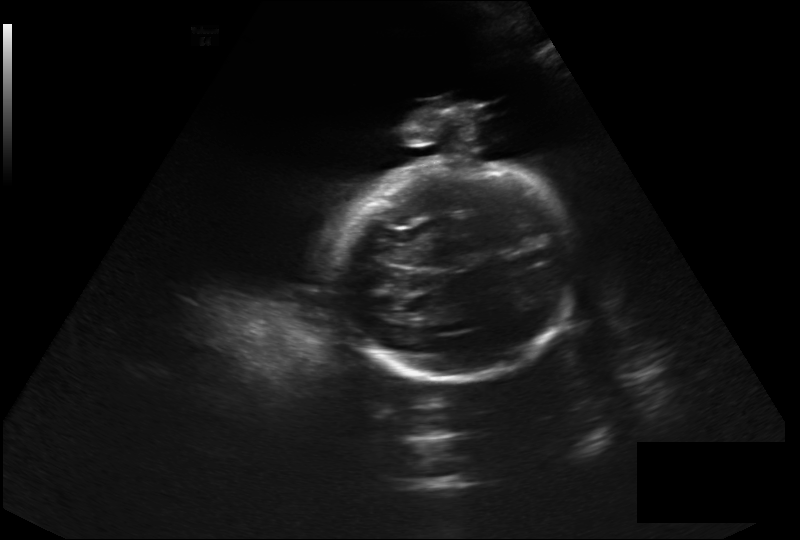
Fetal head ultrasound. Image width: 261.1 mm. Give [x1,y1,x2,y2] bounding boxes for each visible structure among: fetal head, CSP, LV.

Head: [330,159,574,382]